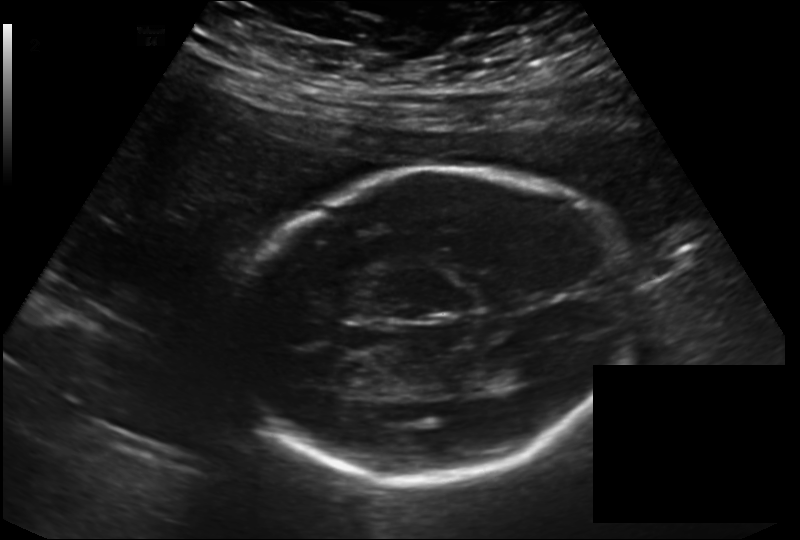
Measure the fetal head circumference shown in this ultrasound image. Image width: 158.6 mm.

Head circumference: 234.0 mm.